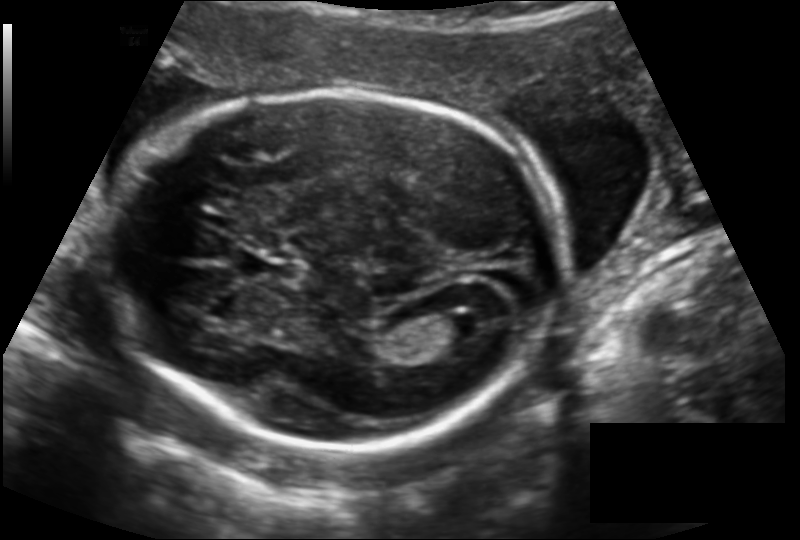
Fetal head ultrasound. Image width: 113.5 mm. Give [x1,y1,x2,y2] bounding boxes for each visible structure among: fetal head, CSP, LV.

Head: [133,93,555,445]
CSP: [244,251,304,287]
Lateral ventricle: [427,307,482,347]